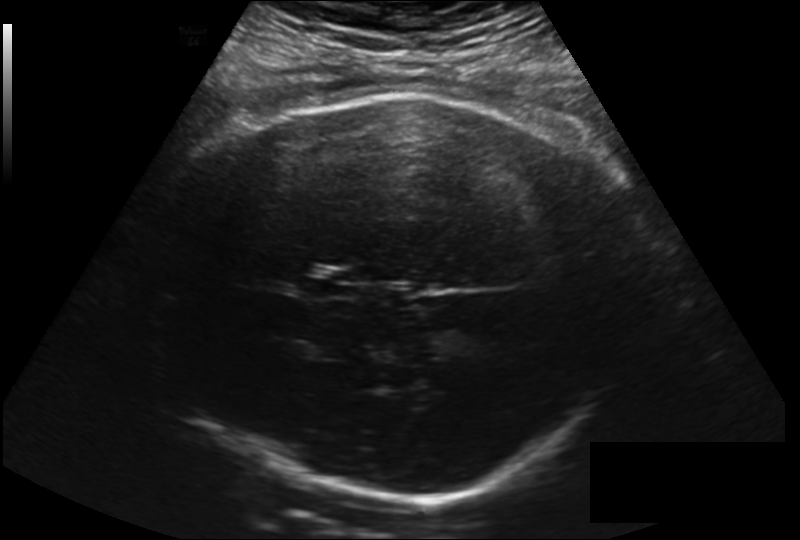
Fetal head ultrasound. Image width: 179.8 mm. Give [x1,y1,x2,y2] bounding boxes for each visible structure among: fetal head, CSP, LV.

Head: [155,91,628,504]